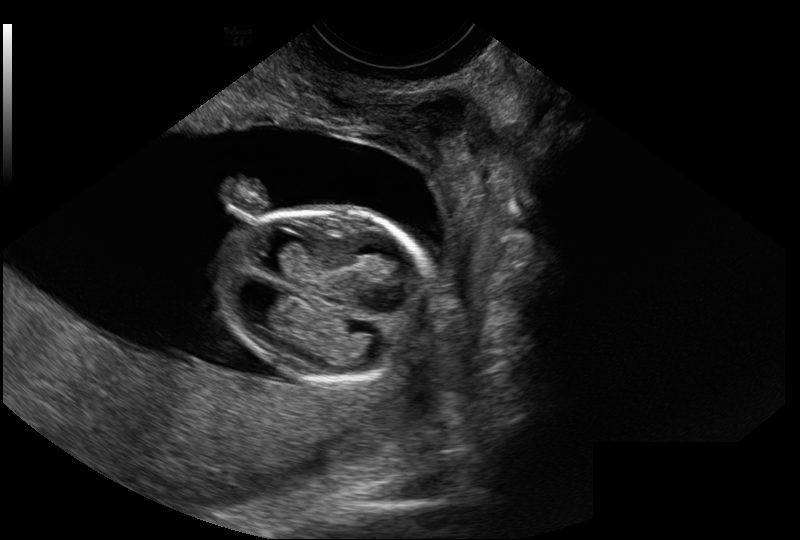
Measure the fetal head circumference shown in this ultrasound image. Image width: 91.6 mm.

Head circumference: 73.0 mm.